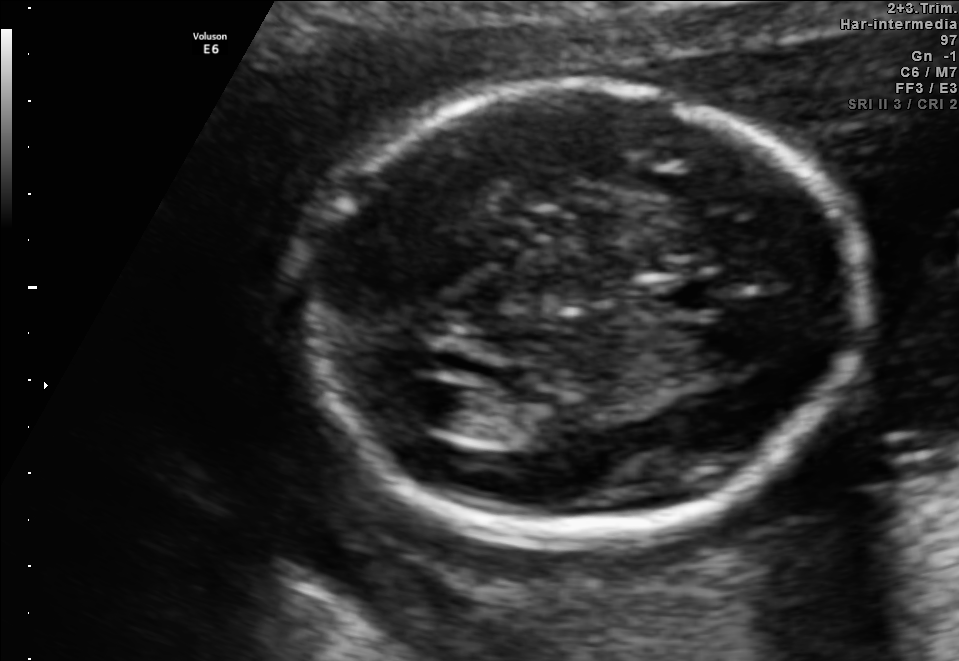
In this fetal brain, trans-ventricular plane, give the bounding box of the cavum septum pellucidum.

[635,276,727,317]